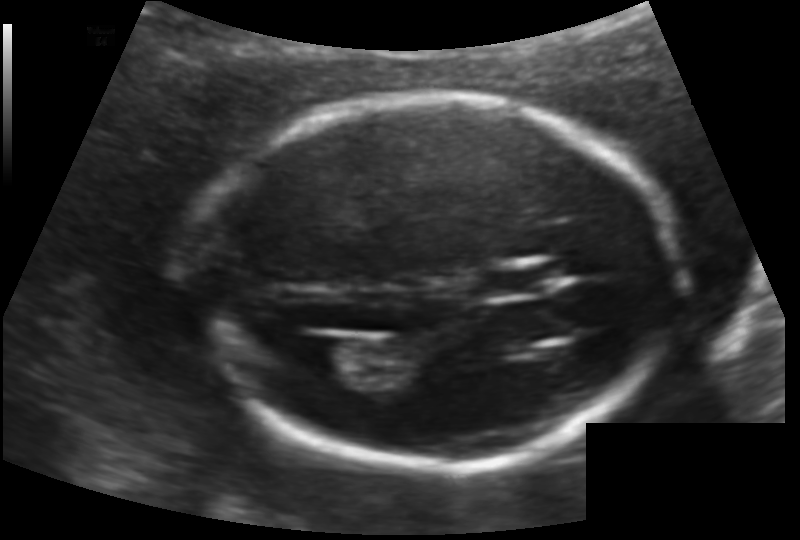
Fetal head ultrasound. Image width: 99.5 mm. Where is the cavum septum pellucidum?

CSP bounding box: [475,261,546,303]